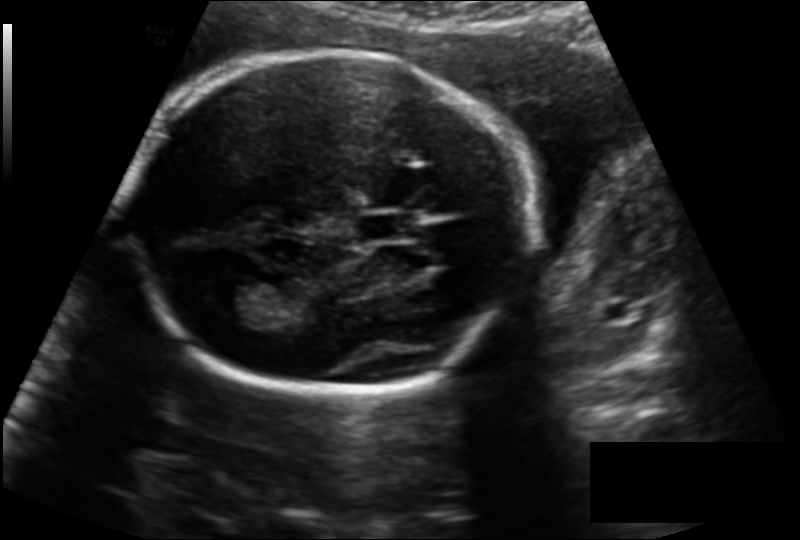
Fetal head ultrasound. Image width: 122.1 mm. Where is the lateral ventricle?

Lateral ventricle bounding box: [201,269,264,323]